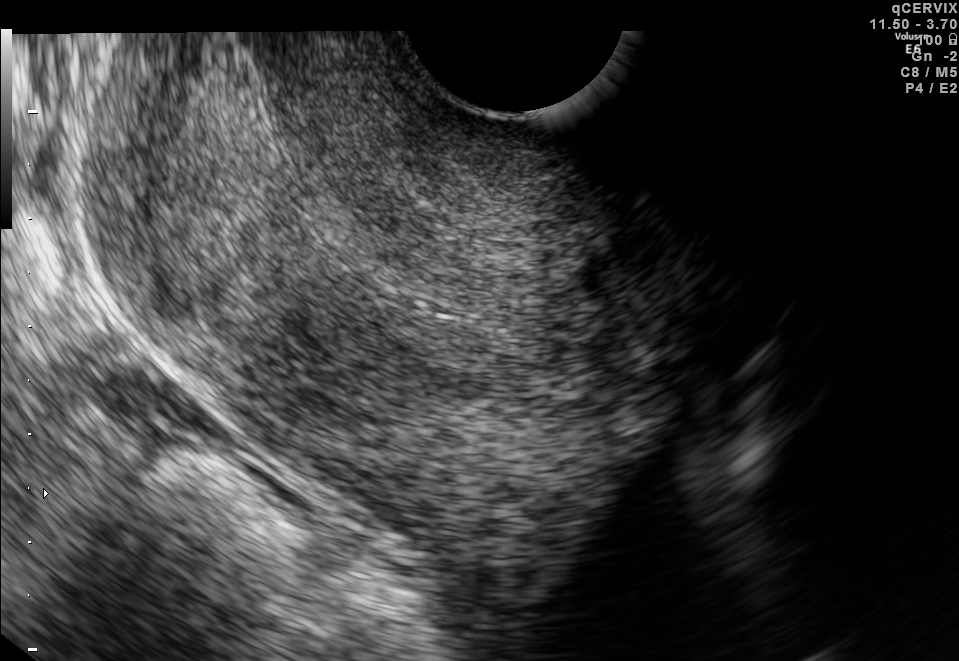
Identify the standard plane in this ultrasound image: fetal abdomen, fetal brain, fetal femur, fetal thorax, maternal cervix, or other. If it's fetal brain and one of the three standard brain planes (trans-thalamic, trans-cerebellum, trans-ventricular), name which.

Maternal cervix